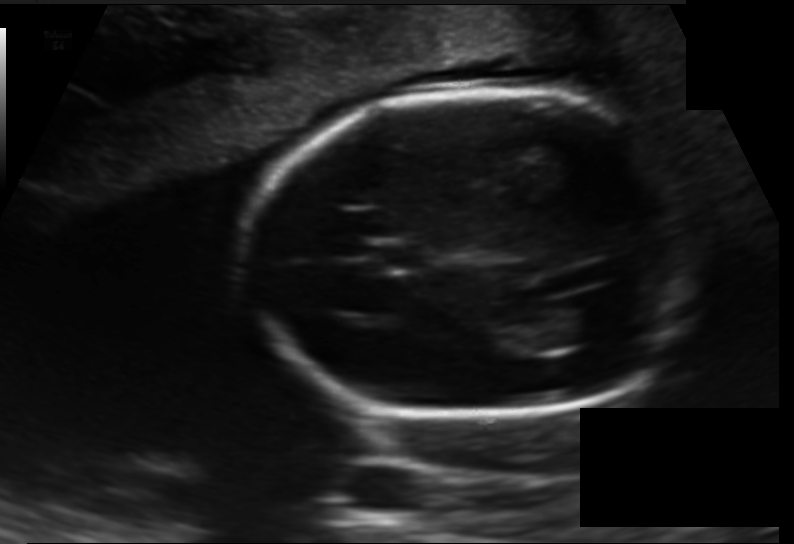
Fetal head ultrasound. Image width: 109.8 mm. Locate the fetal head.

Head: [243,90,702,416]